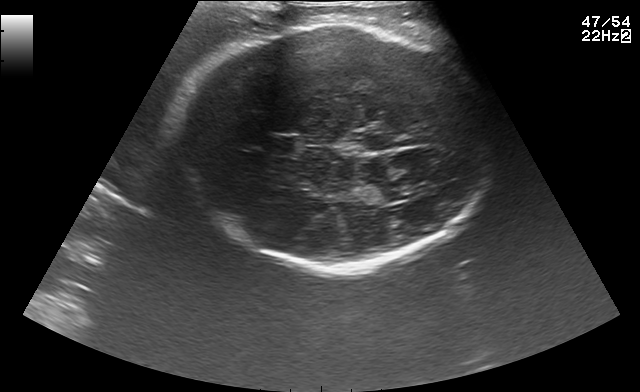
Fetal brain, trans-thalamic plane. Where is the fetal head?

Head bounding box: [177,23,487,267]